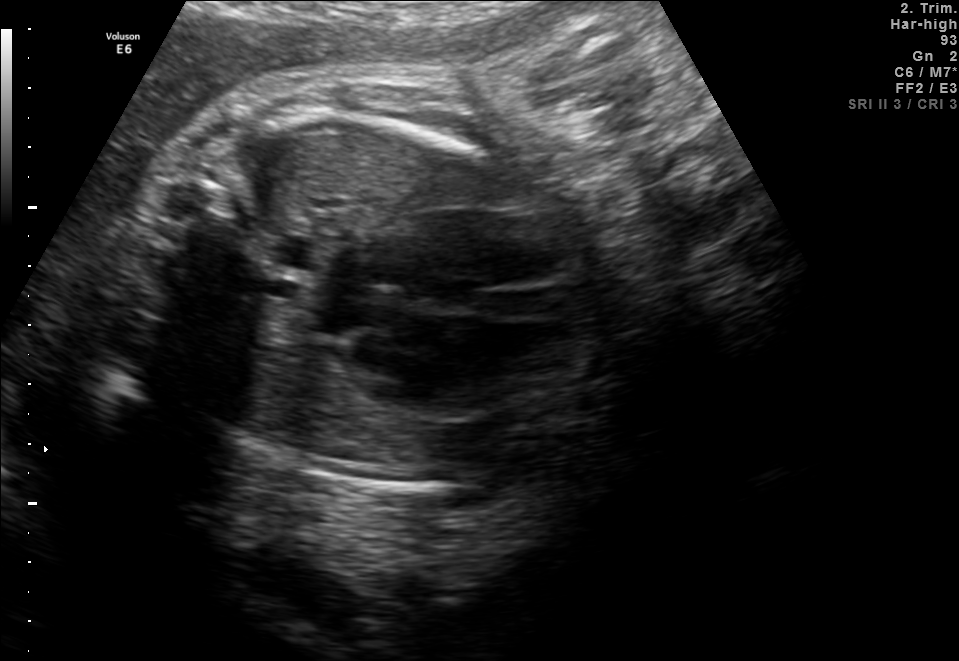
Identify the standard plane in this ultrasound image: fetal abdomen, fetal brain, fetal femur, fetal thorax, maternal cervix, or other. If it's fetal brain and one of the three standard brain planes (trans-thalamic, trans-cerebellum, trans-ventricular), name which.

Fetal thorax